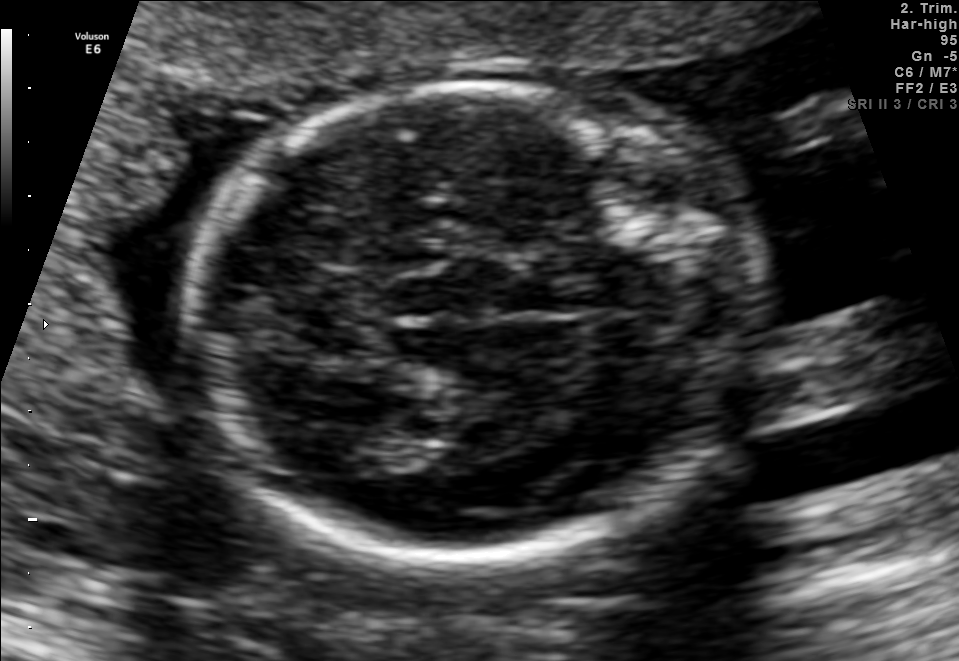
Fetal brain, trans-thalamic plane. Locate the lateral ventricle.

Lateral ventricle: [338,425,429,474]